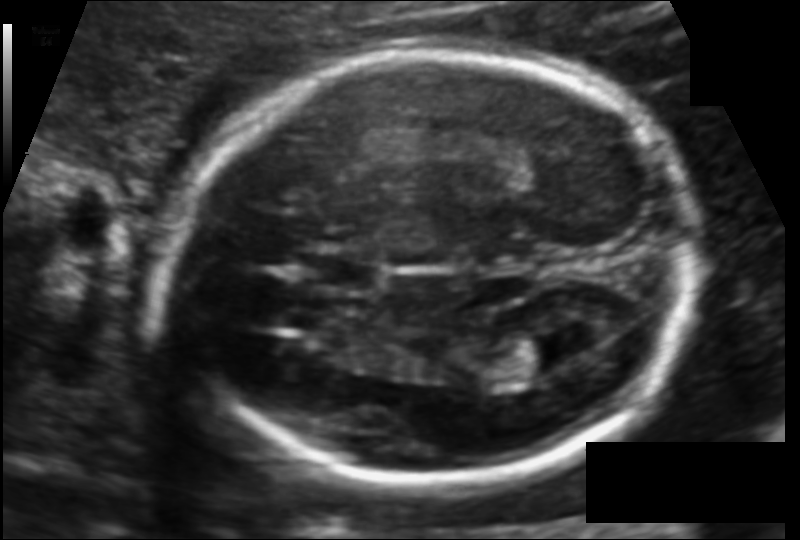
Estimate the fetal head circumference from this 2D ultrasound. Image width: 90.0 mm.

Head circumference: 172.8 mm.